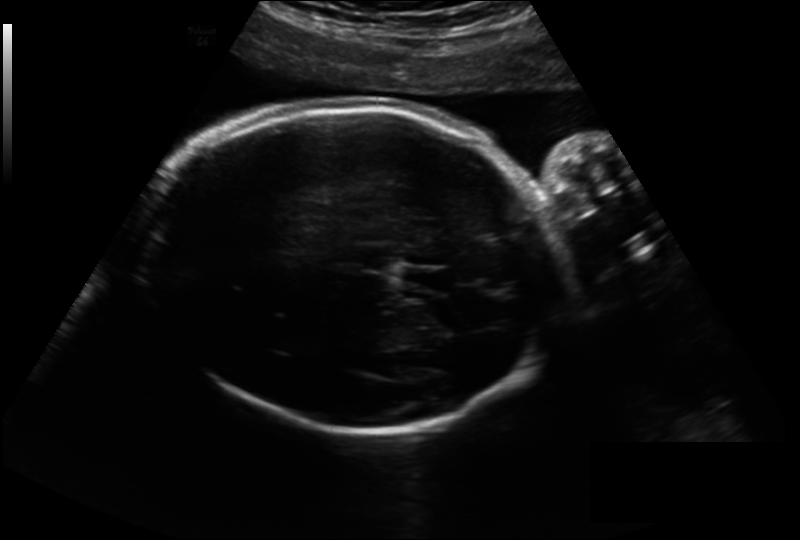
Estimate the fetal head circumference from this 2D ultrasound.

Head circumference: 296.8 mm (image width 194.6 mm).